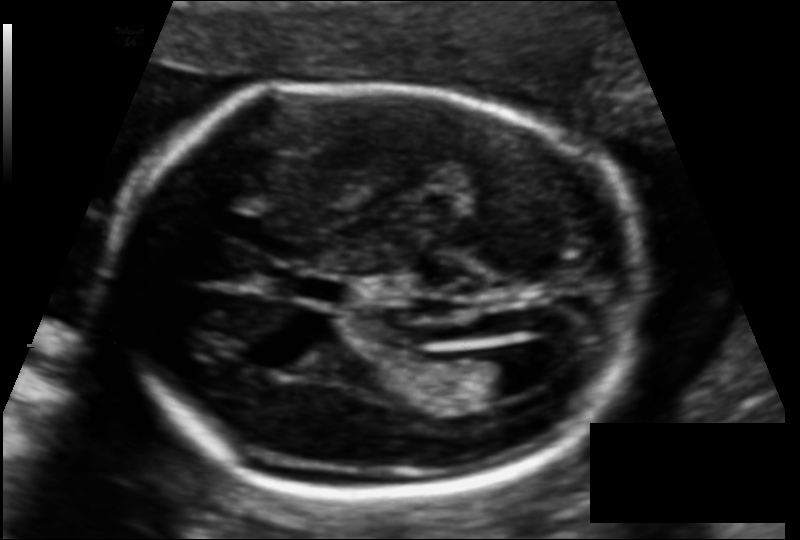
Fetal head ultrasound. Image width: 92.4 mm. Where is the cavum septum pellucidum?

CSP bounding box: [284,270,347,307]